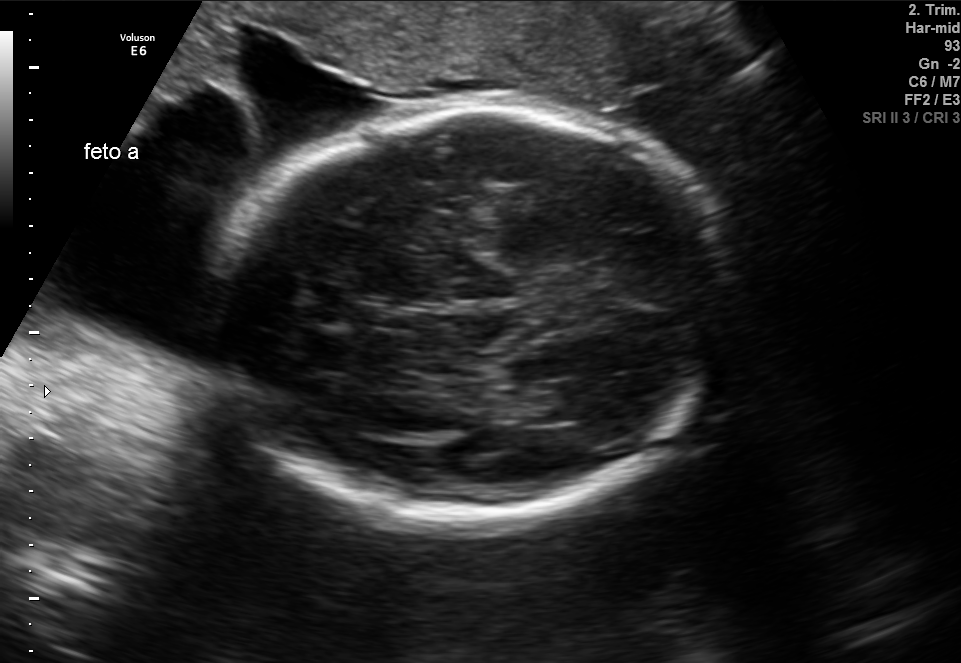
Fetal brain, trans-thalamic plane. Give [x1,y1,x2,y2] bounding boxes for each visible structure among: fetal head, CSP, LV.

Head: [219,108,728,513]
Lateral ventricle: [529,376,609,428]